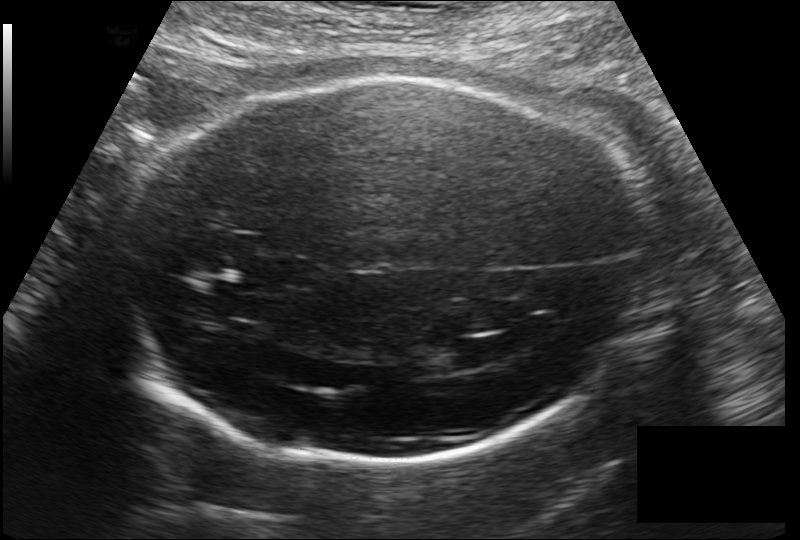
Fetal head ultrasound. Image width: 142.0 mm. Where is the fetal head?

Head bounding box: [123,78,653,464]